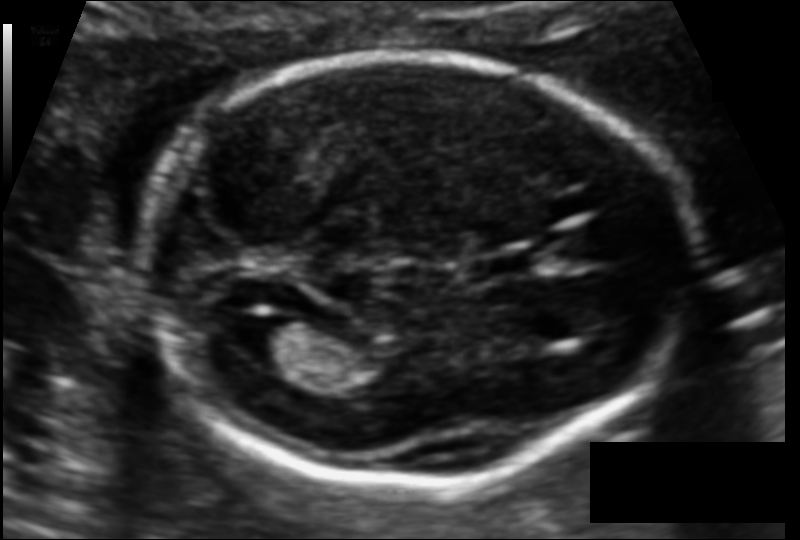
Fetal head ultrasound. Image width: 85.1 mm. Where is the fetal head?

Head bounding box: [139,56,696,482]